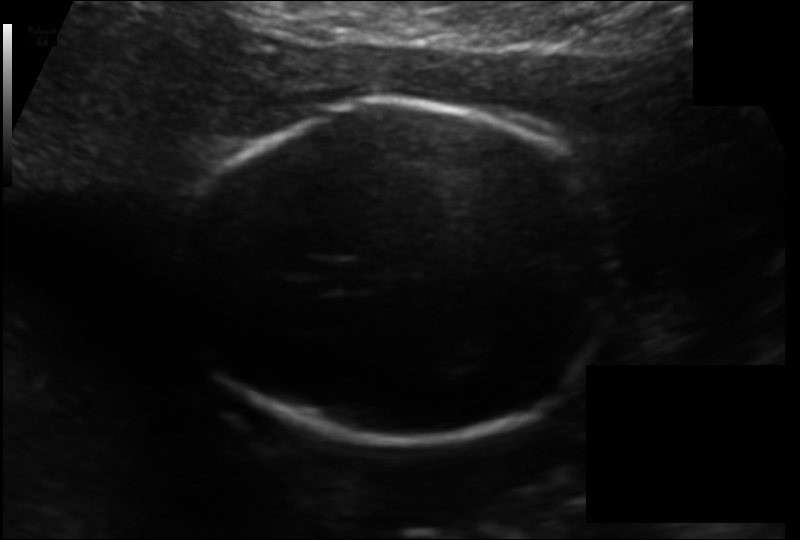
Fetal head ultrasound. Image width: 106.3 mm. Where is the fetal head?

Head bounding box: [184,100,624,442]